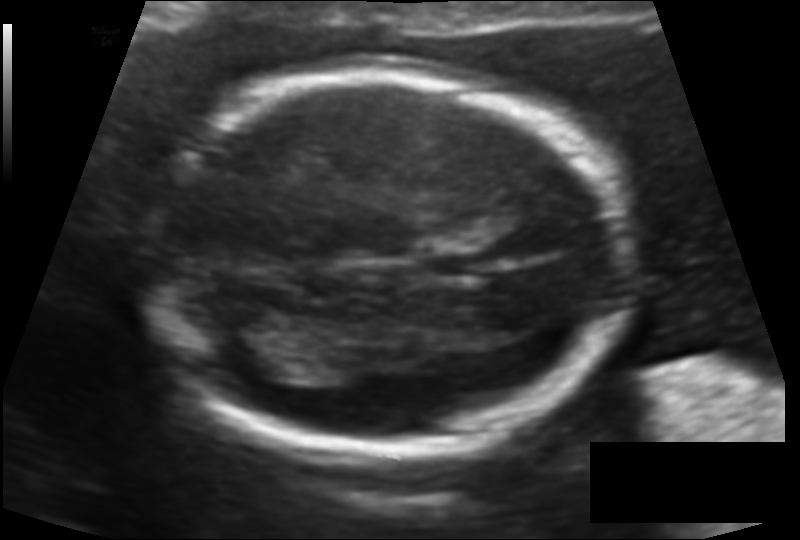
Estimate the fetal head circumference from this 2D ultrasound.

Head circumference: 159.5 mm (image width 92.6 mm).